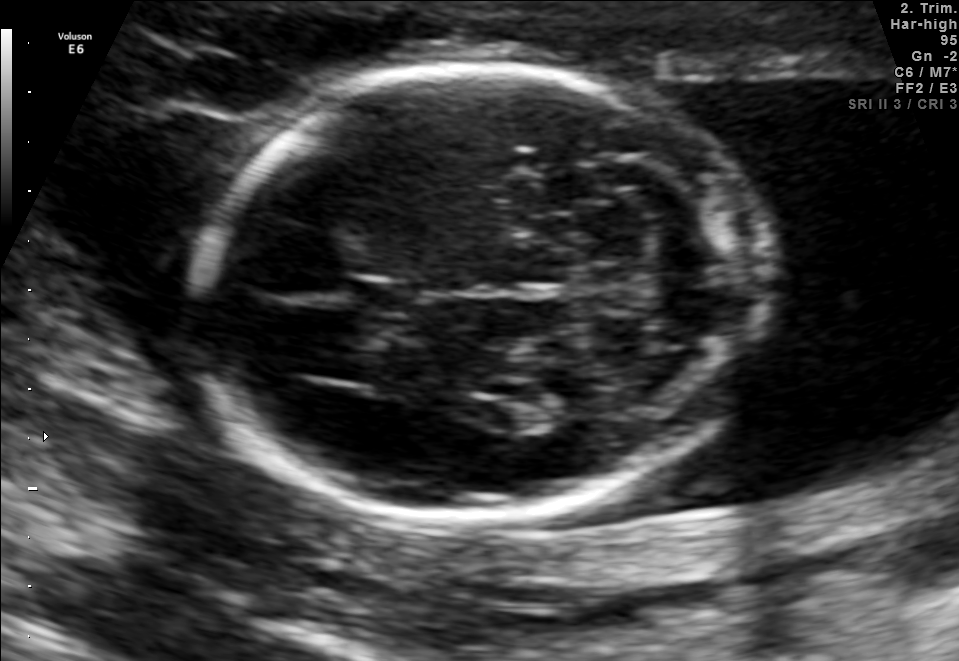
In this fetal brain, trans-cerebellum plane, give bounding boxes for the head outline, cavum septum pellucidum (CSP), and lateral ventricle (LV), where visible.

Head: [197,67,772,514]
CSP: [355,277,412,317]